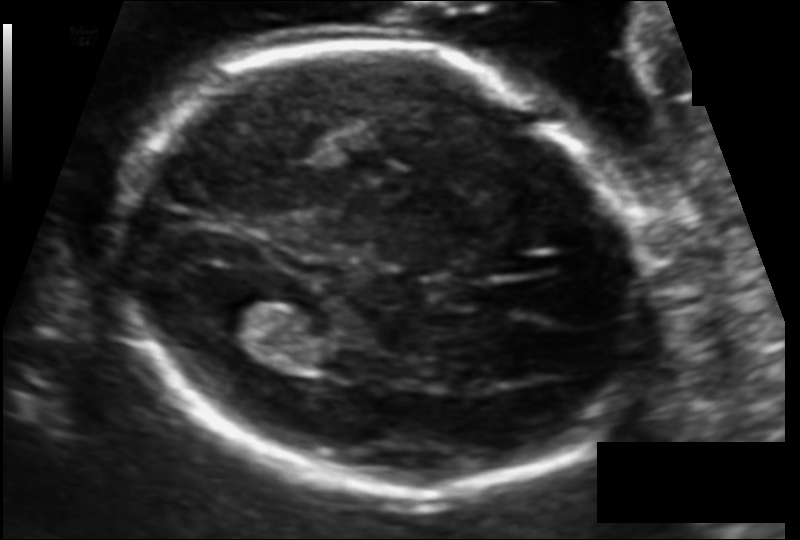
Measure the fetal head circumference shown in this ultrasound image. Image width: 92.8 mm.

Head circumference: 184.3 mm.